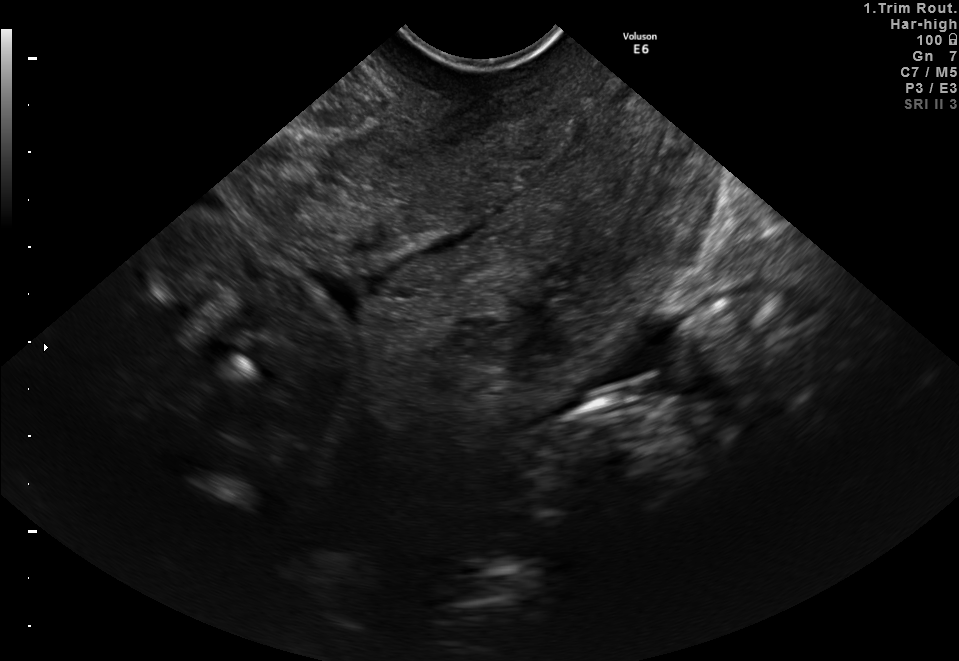
Identify the standard plane in this ultrasound image: fetal abdomen, fetal brain, fetal femur, fetal thorax, maternal cervix, or other. If it's fetal brain and one of the three standard brain planes (trans-thalamic, trans-cerebellum, trans-ventricular), name which.

Maternal cervix